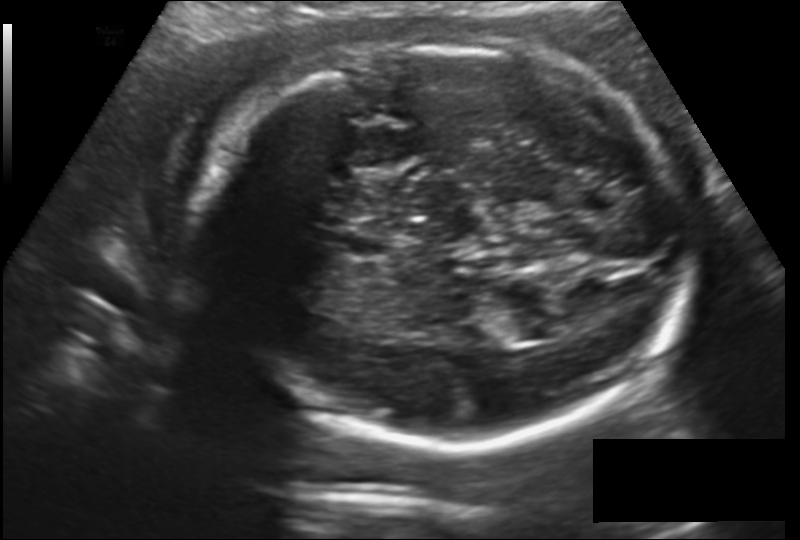
Fetal head ultrasound. Image width: 142.0 mm. Give [x1,y1,x2,y2] bounding boxes for each visible structure among: fetal head, CSP, LV.

Head: [195,47,697,445]